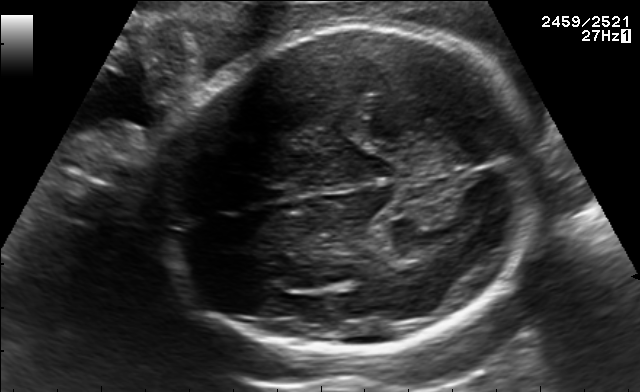
In this fetal brain, trans-thalamic plane, give the bounding box of the fetal head.

[163,23,536,355]